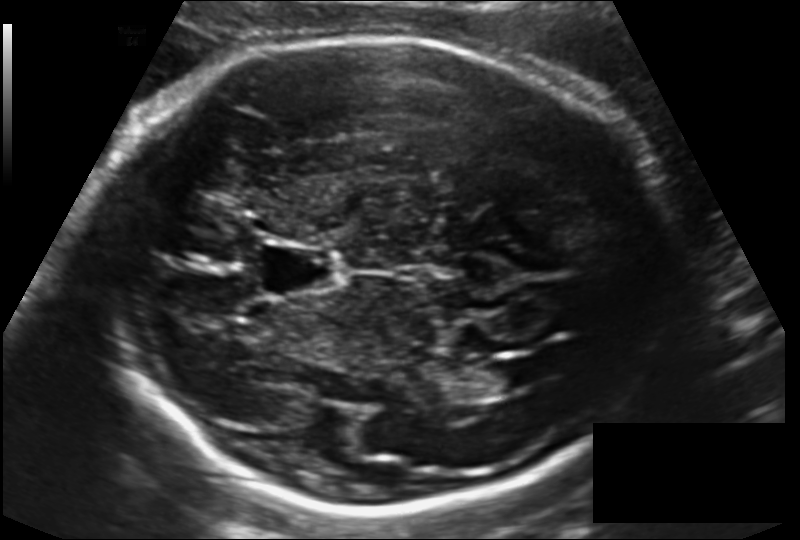
Estimate the fetal head circumference from this 2D ultrasound.

Head circumference: 258.5 mm (image width 123.9 mm).